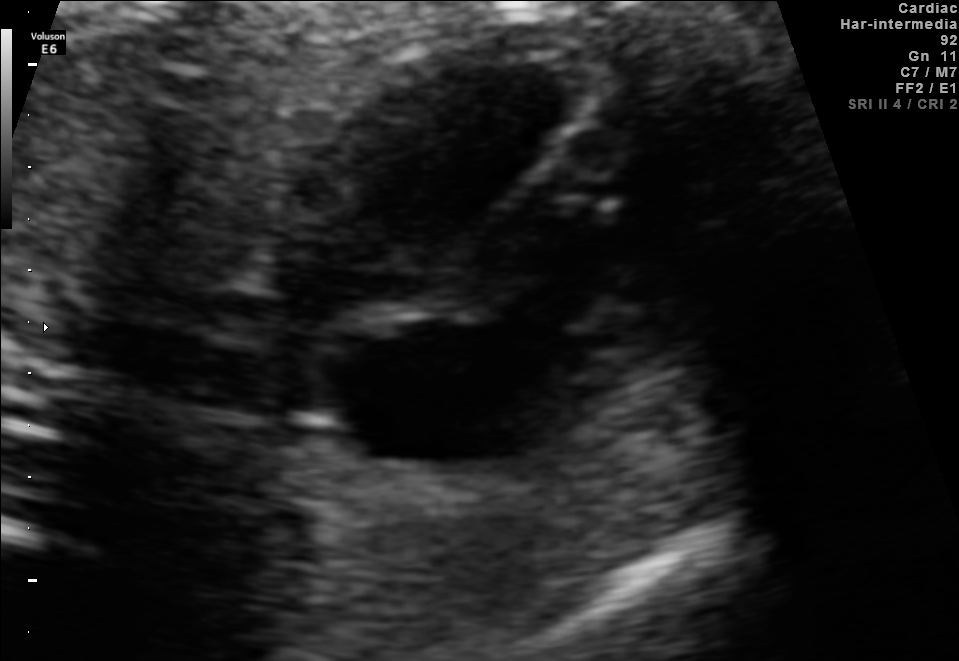
Identify the standard plane in this ultrasound image: fetal abdomen, fetal brain, fetal femur, fetal thorax, maternal cervix, or other. If it's fetal brain and one of the three standard brain planes (trans-thalamic, trans-cerebellum, trans-ventricular), name which.

Fetal thorax